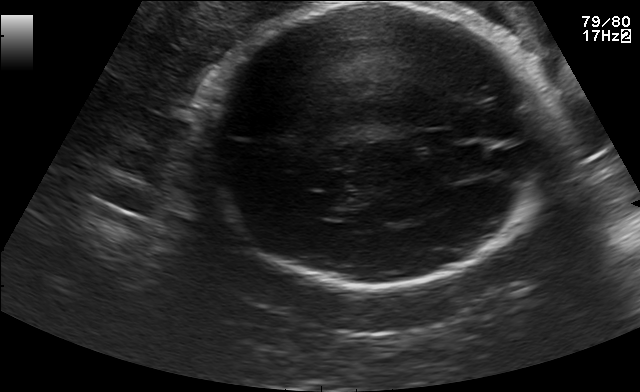
Fetal brain, trans-thalamic plane. Locate the fetal head and, if visible, the cavum septum pellucidum (CSP) and lateral ventricle (LV). Give bounding boxes as [x1,y1,x2,y2].

Head: [198,3,547,288]